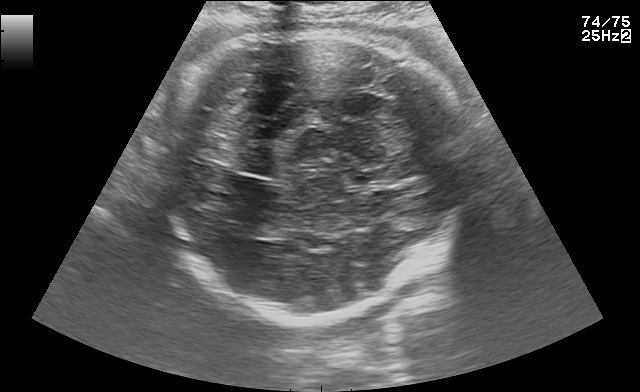
Fetal brain, trans-thalamic plane. Give [x1,y1,x2,y2] bounding boxes for each visible structure among: fetal head, CSP, LV.

Head: [158,32,468,320]